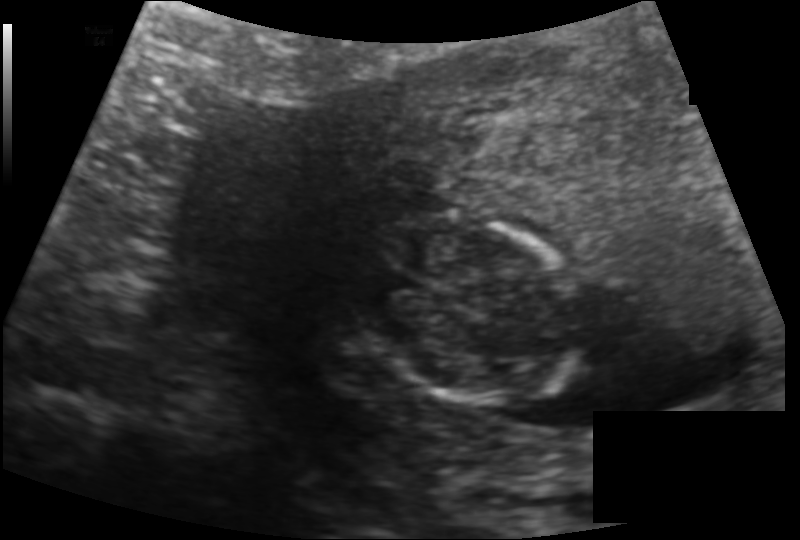
Fetal head ultrasound. Image width: 102.6 mm. Give [x1,y1,x2,y2] bounding boxes for each visible structure among: fetal head, CSP, LV.

Head: [360,215,581,404]